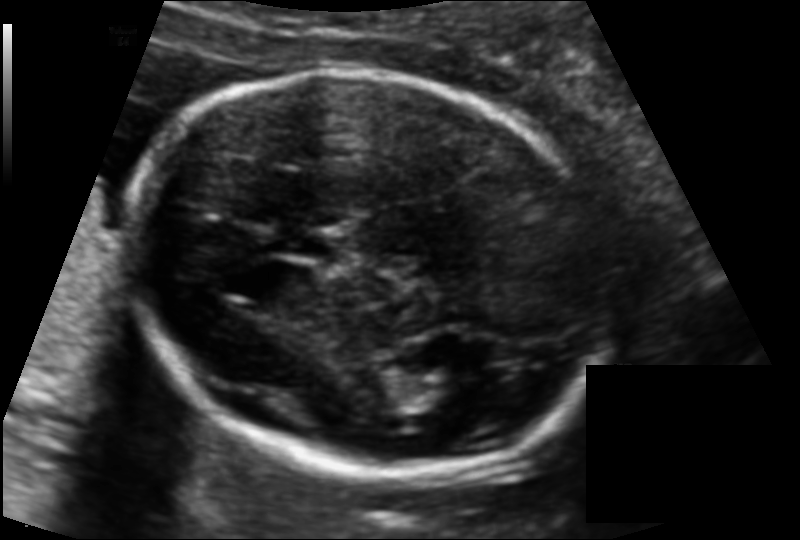
Fetal head ultrasound. Image width: 93.1 mm. Where is the cavum septum pellucidum?

CSP bounding box: [275,221,350,270]